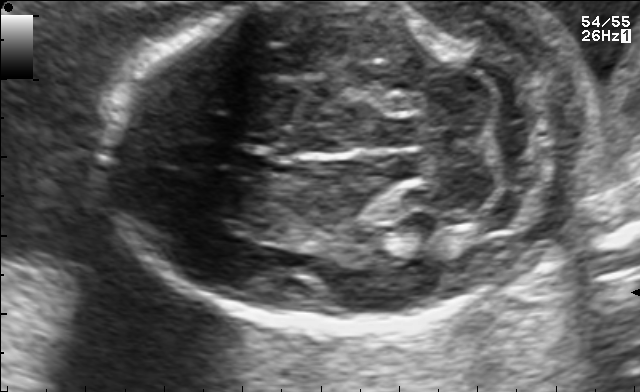
Fetal brain, trans-cerebellum plane. Where is the fetal head?

Head bounding box: [101,2,592,327]